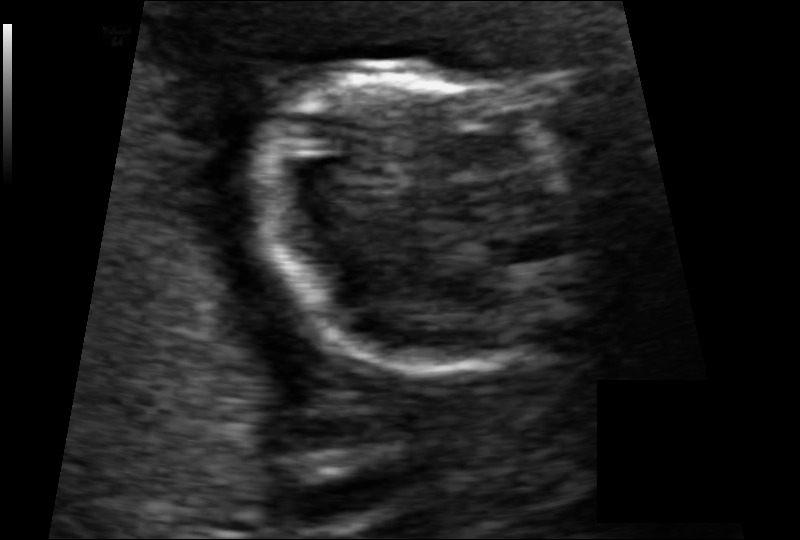
Fetal head ultrasound. Image width: 62.3 mm. Where is the fetal head?

Head bounding box: [249,60,580,373]